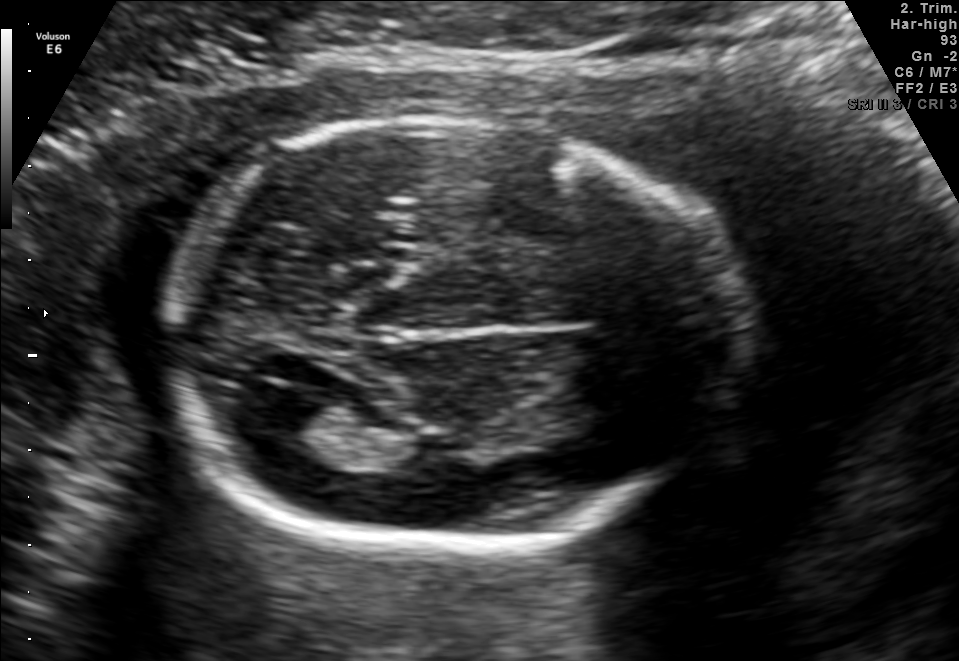
Fetal brain, trans-ventricular plane. Locate the fetal head.

Head: [147,106,746,567]